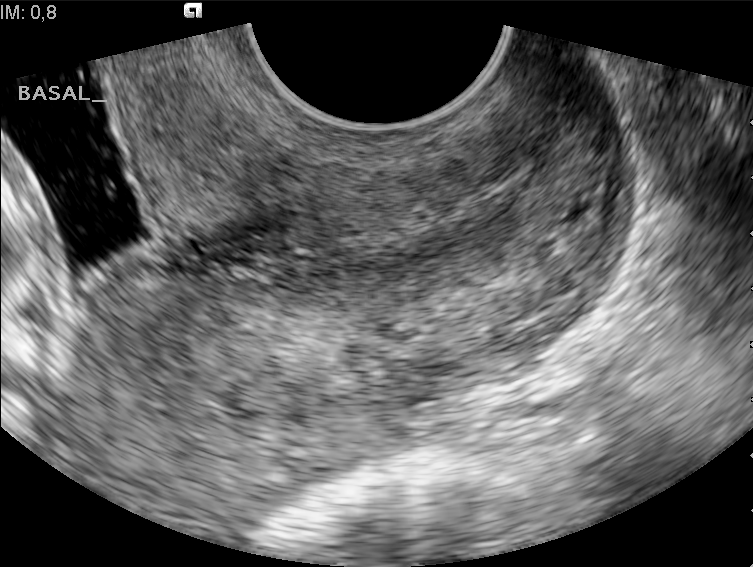
Which standard ultrasound plane is shown: fetal abdomen, fetal brain, fetal femur, fetal thorax, maternal cervix, or other? If it's fetal brain and one of the three standard brain planes (trans-thalamic, trans-cerebellum, trans-ventricular), name which.

Maternal cervix